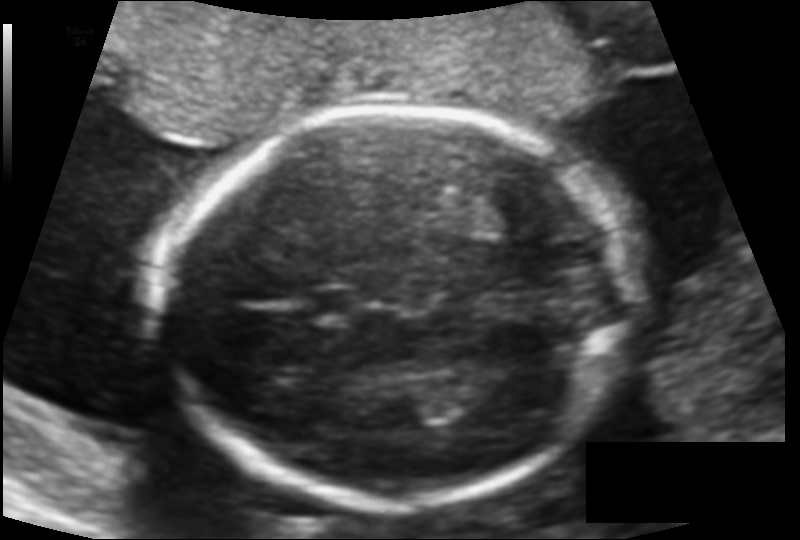
Fetal head ultrasound. Image width: 97.0 mm. Locate the fetal head.

Head: [162,106,631,507]